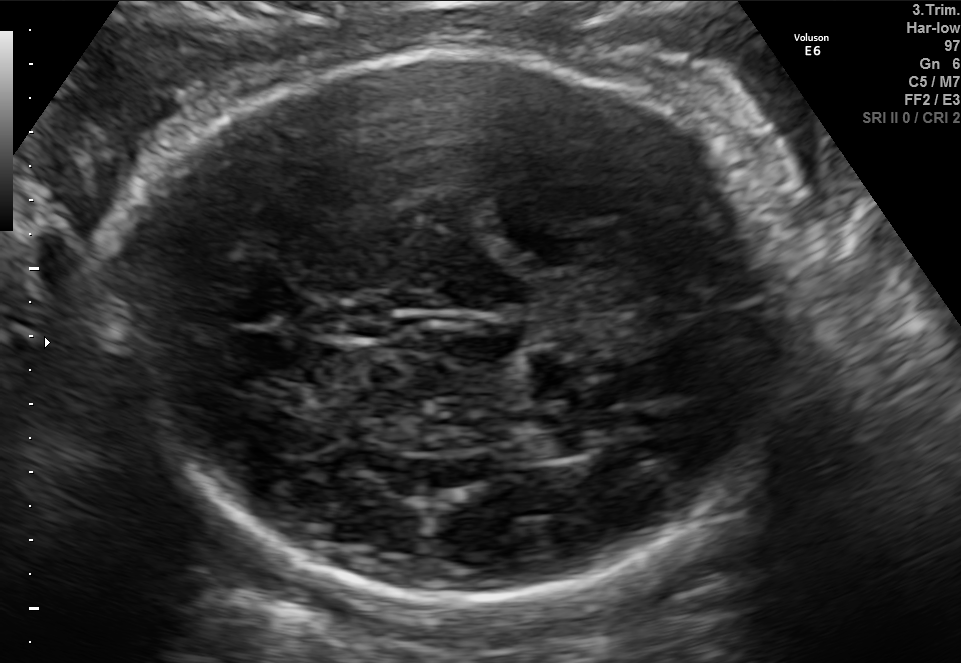
Fetal brain, trans-thalamic plane. Locate the fetal head and, if visible, the cavum septum pellucidum (CSP) and lateral ventricle (LV). Give bounding boxes as [x1,y1,x2,y2].

Head: [120,57,799,606]
CSP: [337,304,397,336]
Lateral ventricle: [536,426,594,461]